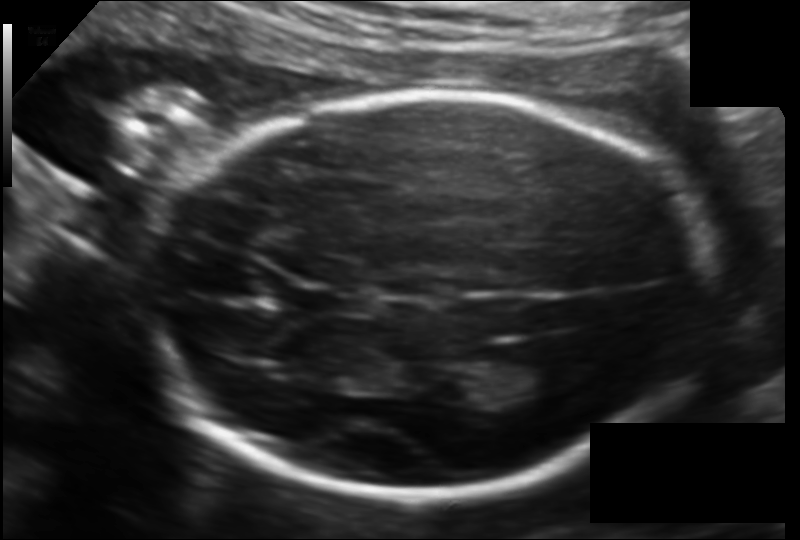
Fetal head ultrasound. Image width: 103.8 mm. Where is the lateral ventricle?

Lateral ventricle bounding box: [482,344,568,401]